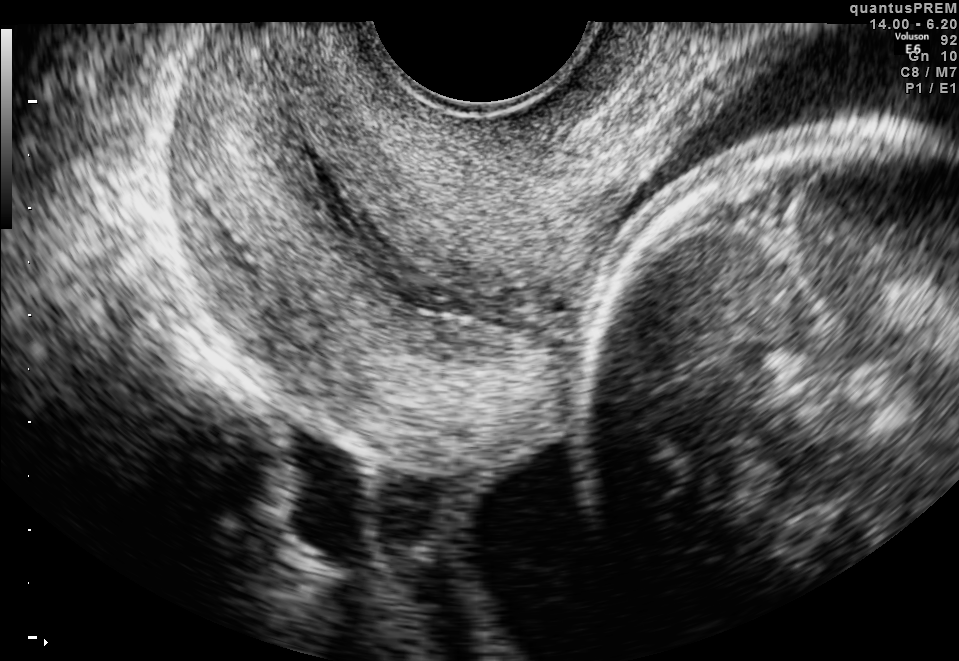
Identify the standard plane in this ultrasound image: fetal abdomen, fetal brain, fetal femur, fetal thorax, maternal cervix, or other. If it's fetal brain and one of the three standard brain planes (trans-thalamic, trans-cerebellum, trans-ventricular), name which.

Maternal cervix